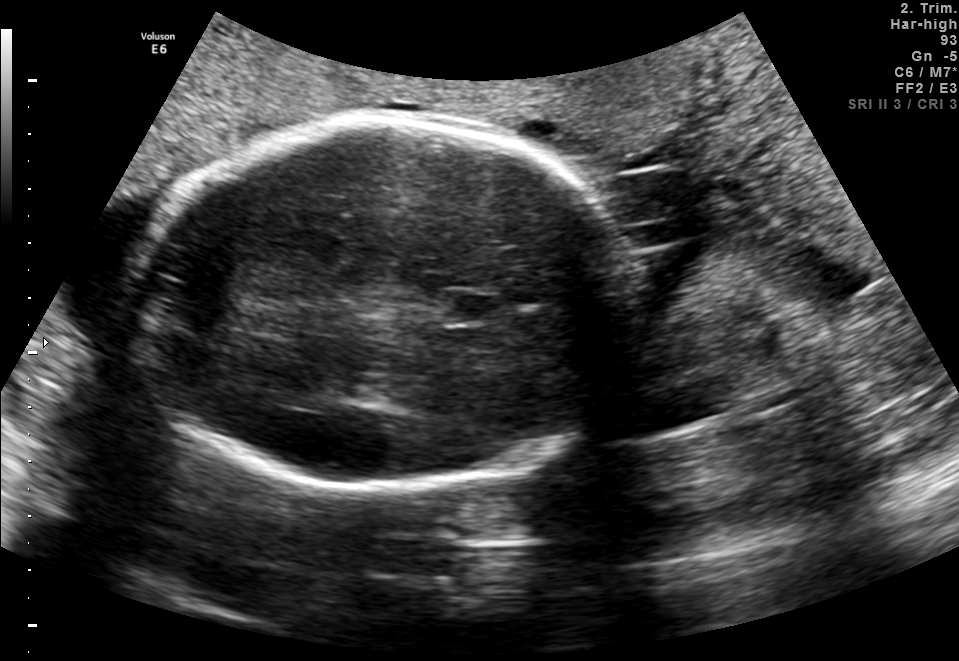
In this fetal brain, trans-thalamic plane, give the bounding box of the fetal head.

[129,119,628,484]